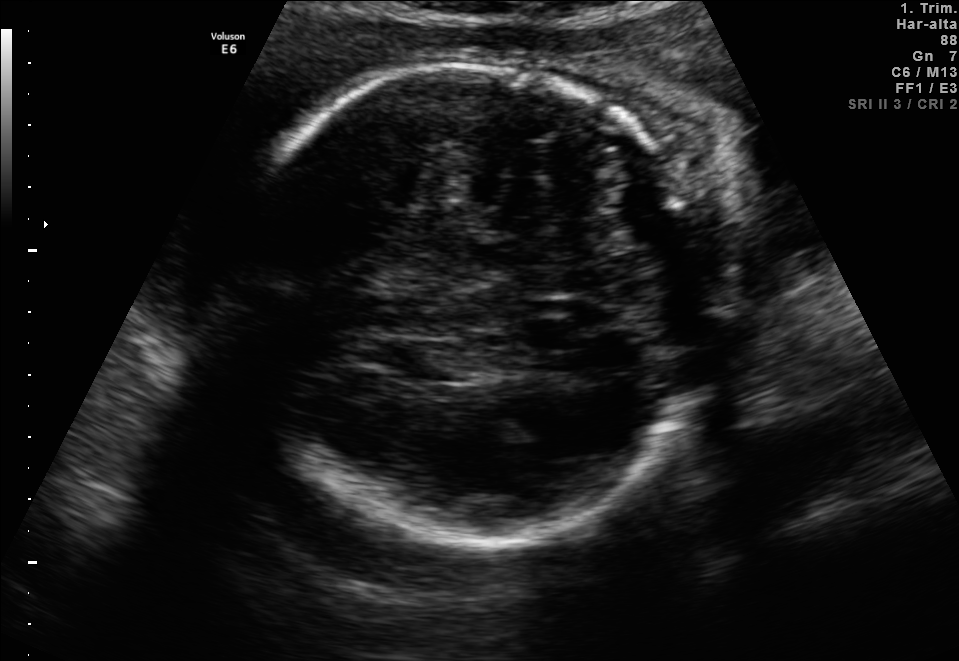
In this fetal brain, trans-thalamic plane, give the bounding box of the fetal head.

[227,63,708,544]